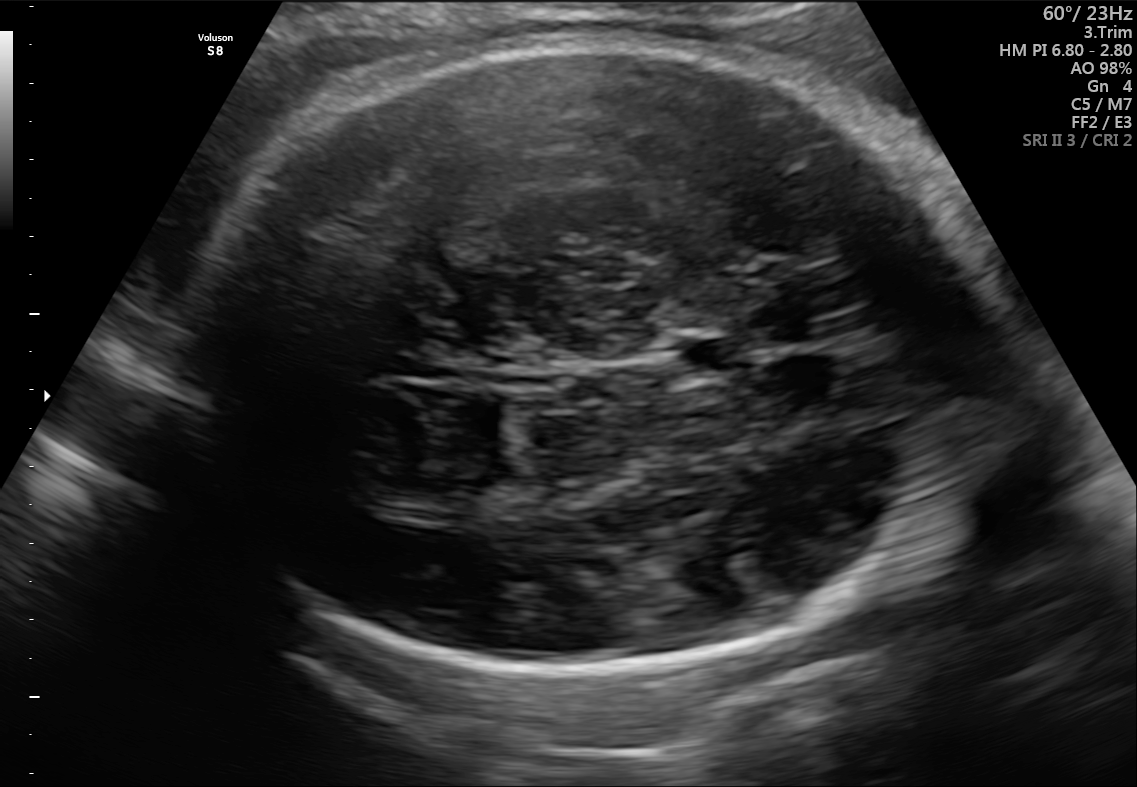
In this fetal brain, trans-thalamic plane, give the bounding box of the cavum septum pellucidum.

[674,334,747,379]